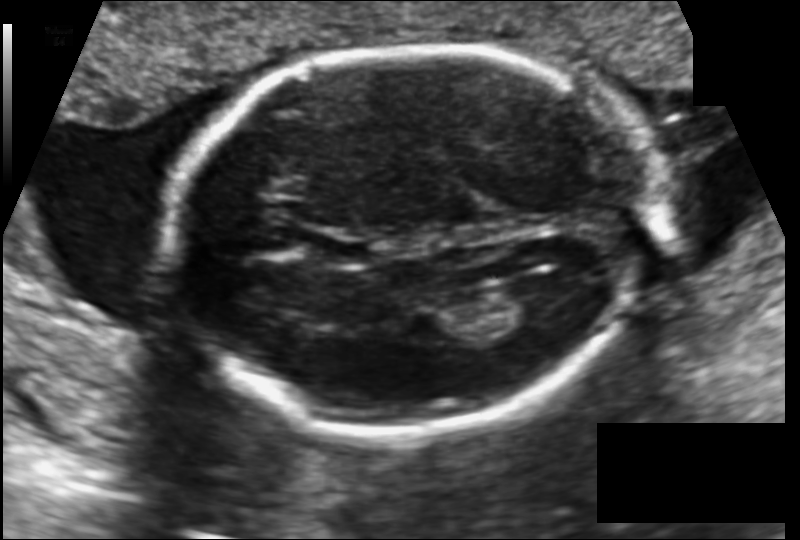
In this fetal head ultrasound, give the bounding box of the fetal head. Image width: 106.0 mm.

[170,47,650,435]